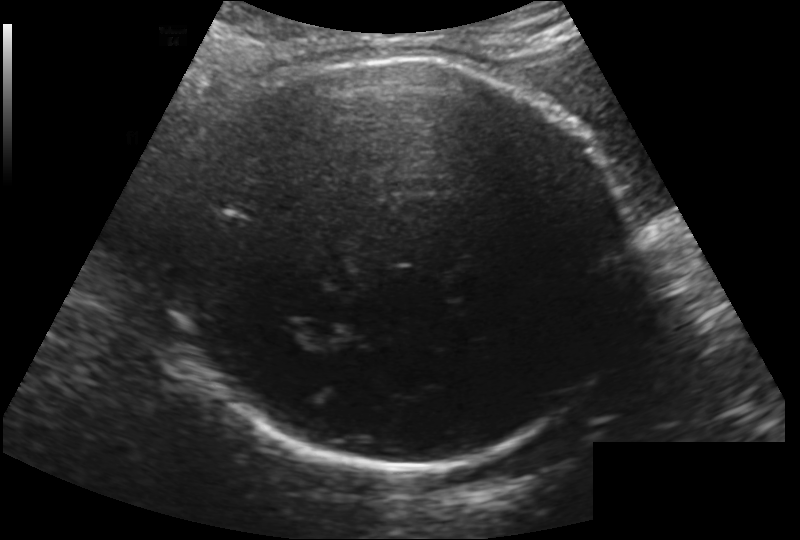
Fetal head ultrasound. Image width: 160.1 mm. Locate the fetal head and, if visible, the cavum septum pellucidum (CSP) and lateral ventricle (LV). Give bounding boxes as [x1,y1,x2,y2].

Head: [166,59,632,471]